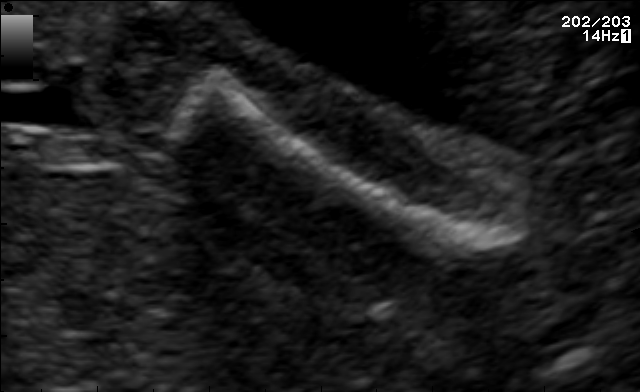
Which standard ultrasound plane is shown: fetal abdomen, fetal brain, fetal femur, fetal thorax, maternal cervix, or other? If it's fetal brain and one of the three standard brain planes (trans-thalamic, trans-cerebellum, trans-ventricular), name which.

Fetal femur